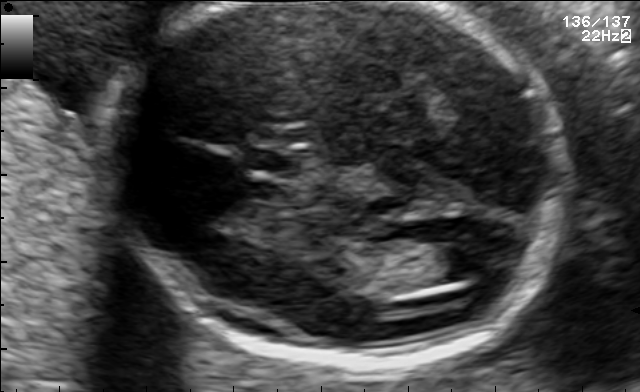
Fetal brain, trans-ventricular plane. Locate the lateral ventricle.

Lateral ventricle: [428,238,504,286]